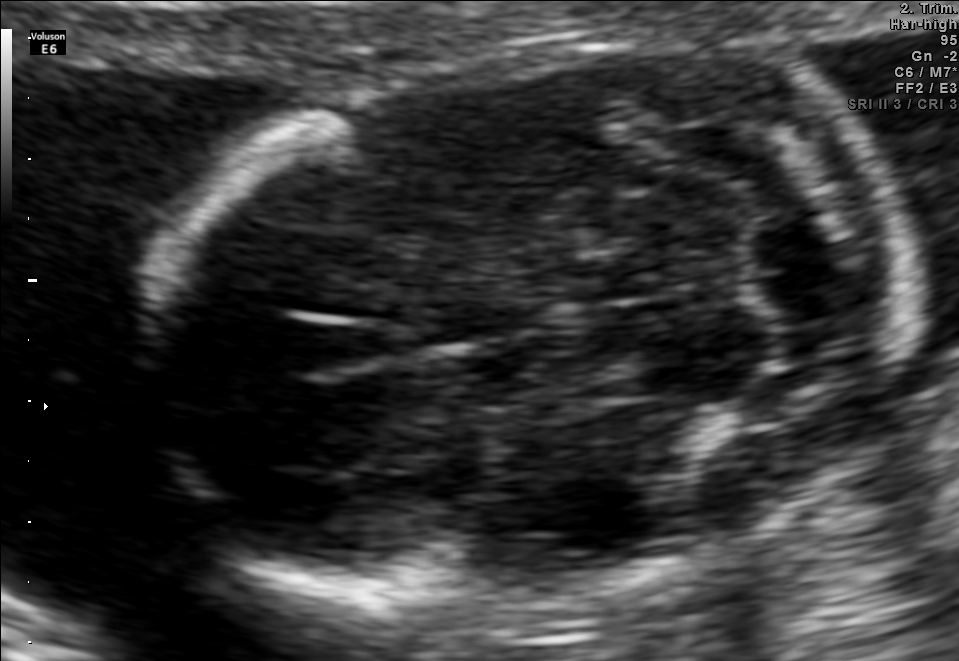
Fetal brain, trans-cerebellum plane. Where is the fetal head?

Head bounding box: [147,37,908,608]